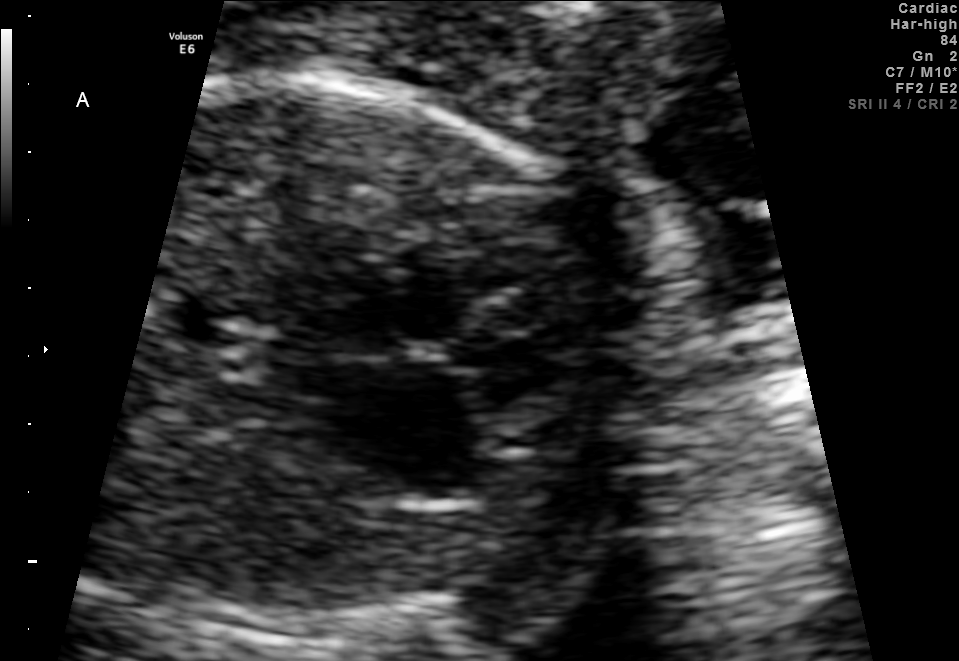
Which standard ultrasound plane is shown: fetal abdomen, fetal brain, fetal femur, fetal thorax, maternal cervix, or other? If it's fetal brain and one of the three standard brain planes (trans-thalamic, trans-cerebellum, trans-ventricular), name which.

Fetal thorax